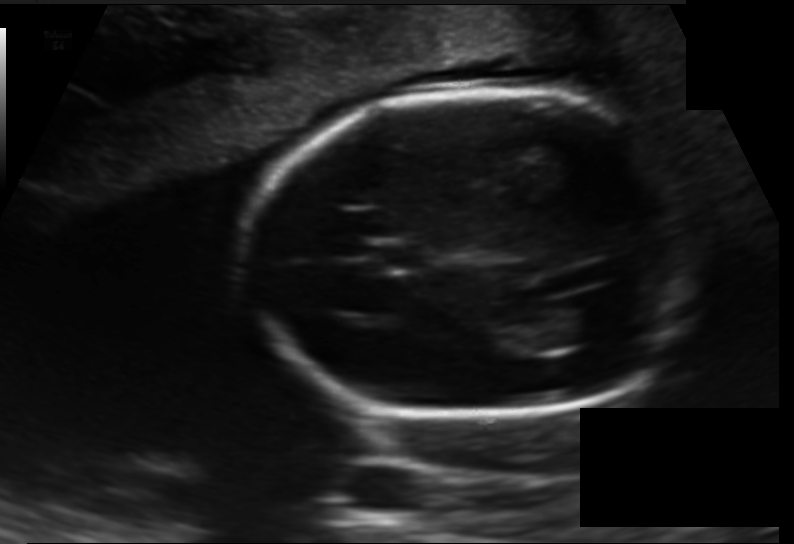
Estimate the fetal head circumference from this 2D ultrasound.

Head circumference: 171.2 mm (image width 109.8 mm).